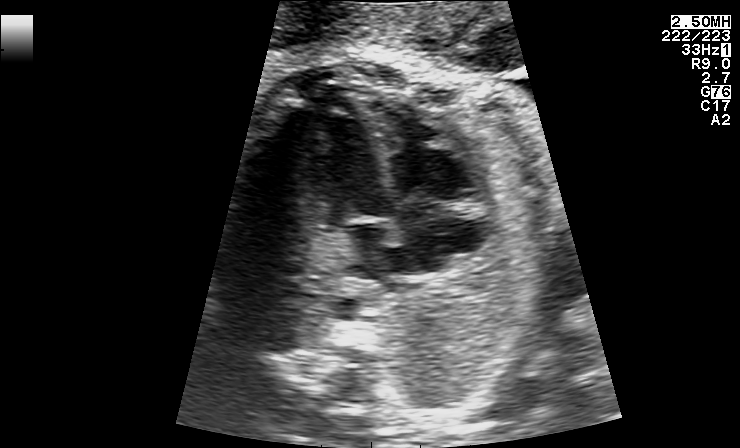
Which standard ultrasound plane is shown: fetal abdomen, fetal brain, fetal femur, fetal thorax, maternal cervix, or other? If it's fetal brain and one of the three standard brain planes (trans-thalamic, trans-cerebellum, trans-ventricular), name which.

Fetal thorax